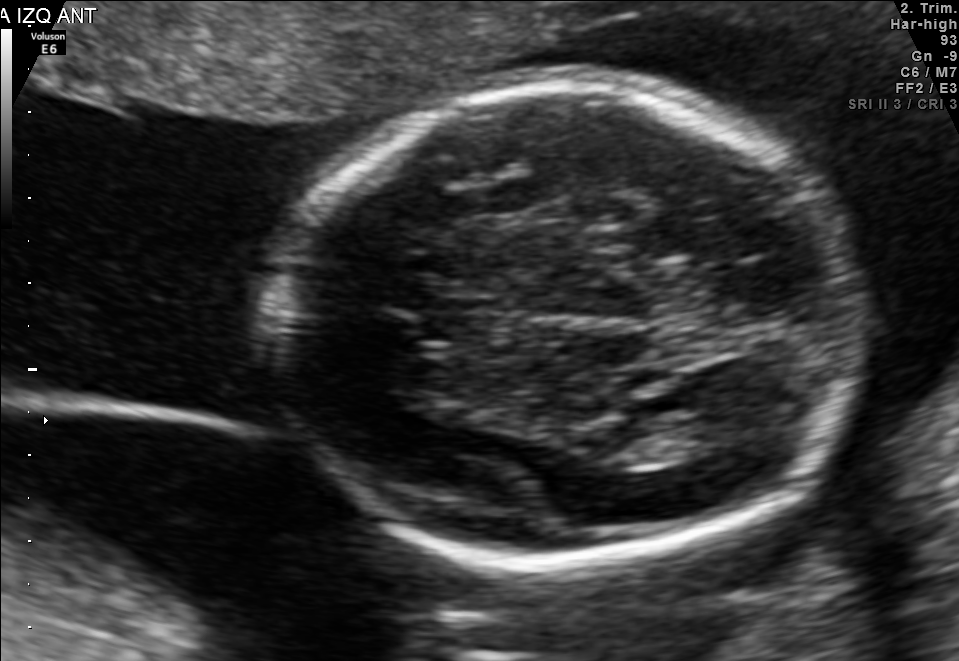
Fetal brain, trans-thalamic plane. Where is the lateral ventricle?

Lateral ventricle bounding box: [650,400,756,467]